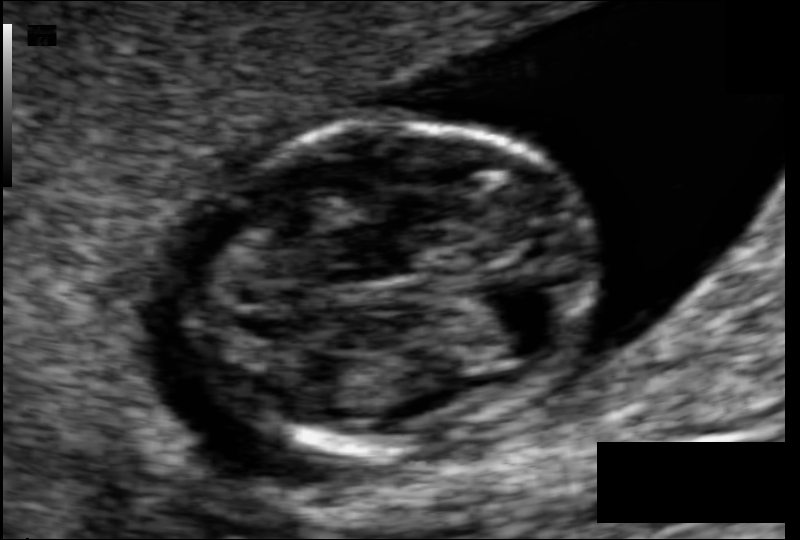
From this fetal ultrasound, estimate the head circumference (image width 49.9 mm).

Head circumference: 76.3 mm.